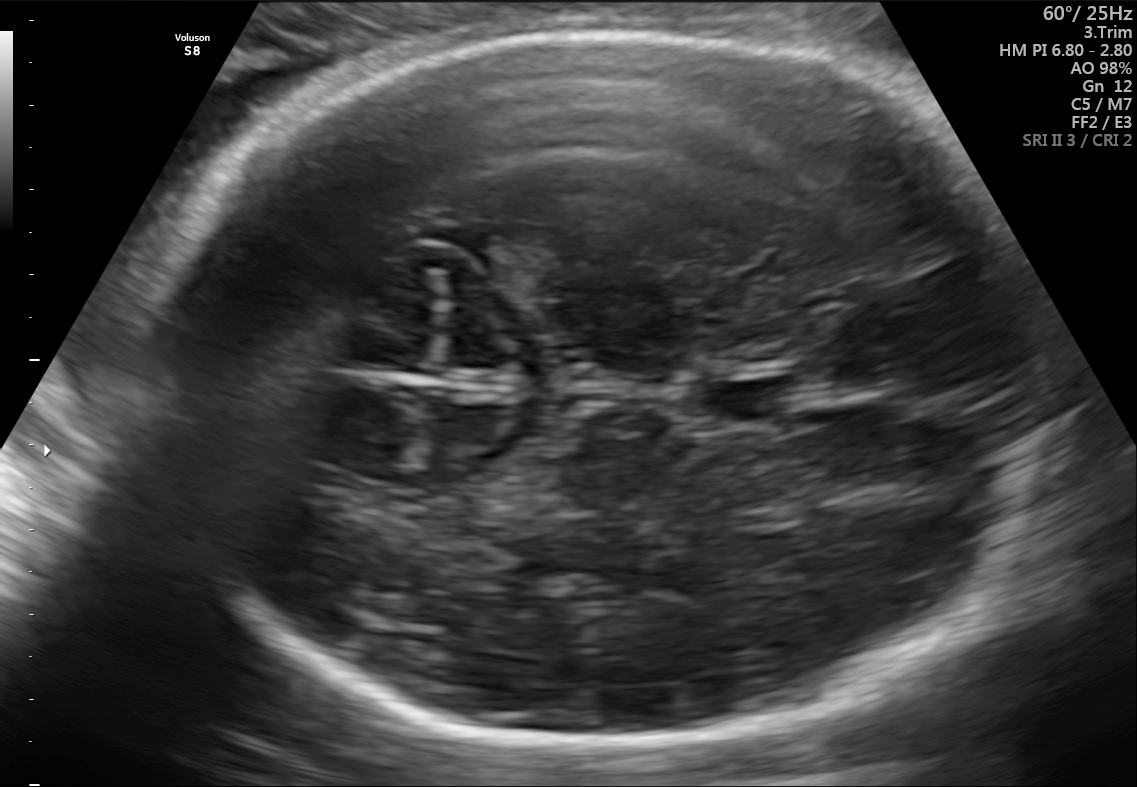
In this fetal brain, trans-thalamic plane, give the bounding box of the cavum septum pellucidum.

[703,372,804,426]